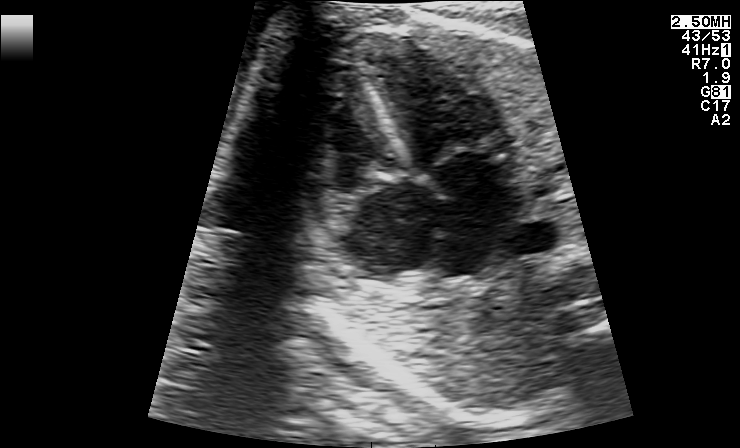
Classify this ultrasound image as one of these — fetal abdomen, fetal brain, fetal femur, fetal thorax, maternal cervix, or other. If it's fetal brain and one of the three standard brain planes (trans-thalamic, trans-cerebellum, trans-ventricular), name which.

Fetal thorax